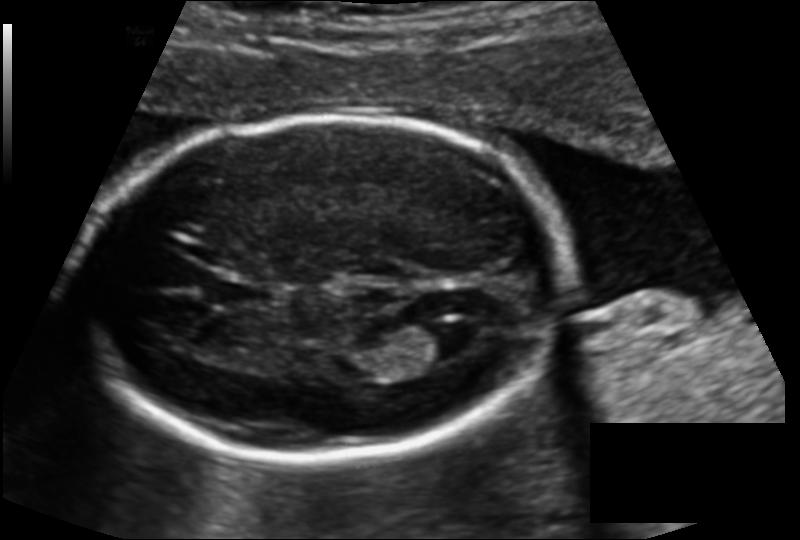
In this fetal head ultrasound, give the bounding box of the lateral ventricle. Image width: 109.1 mm.

[407,315,477,367]